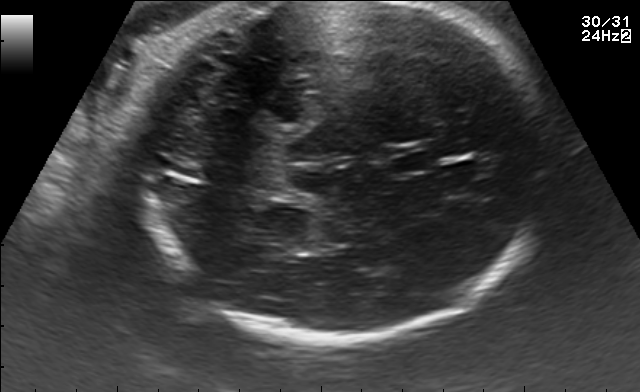
Classify this ultrasound image as one of these — fetal abdomen, fetal brain, fetal femur, fetal thorax, maternal cervix, or other. If it's fetal brain and one of the three standard brain planes (trans-thalamic, trans-cerebellum, trans-ventricular), name which.

Fetal brain (trans-thalamic plane)